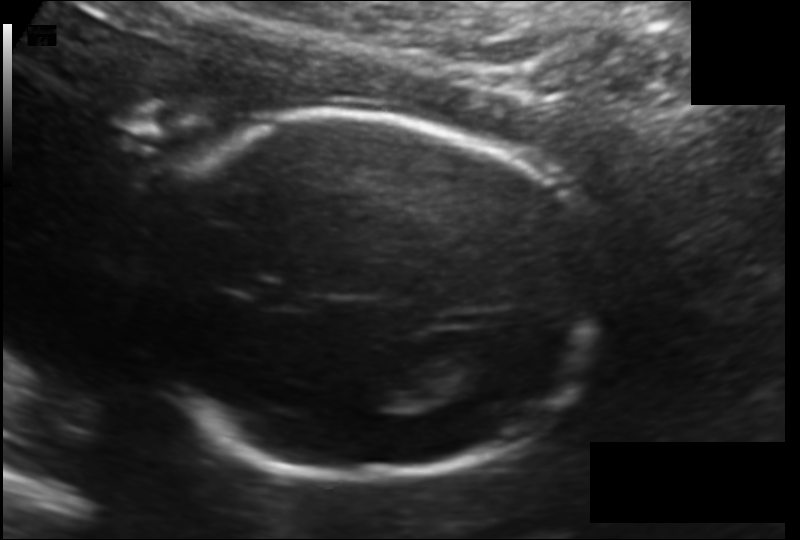
Fetal head ultrasound. Image width: 107.8 mm. Locate the fetal head and, if visible, the cavum septum pellucidum (CSP) and lateral ventricle (LV). Give bounding boxes as [x1,y1,x2,y2].

Head: [133,112,598,480]